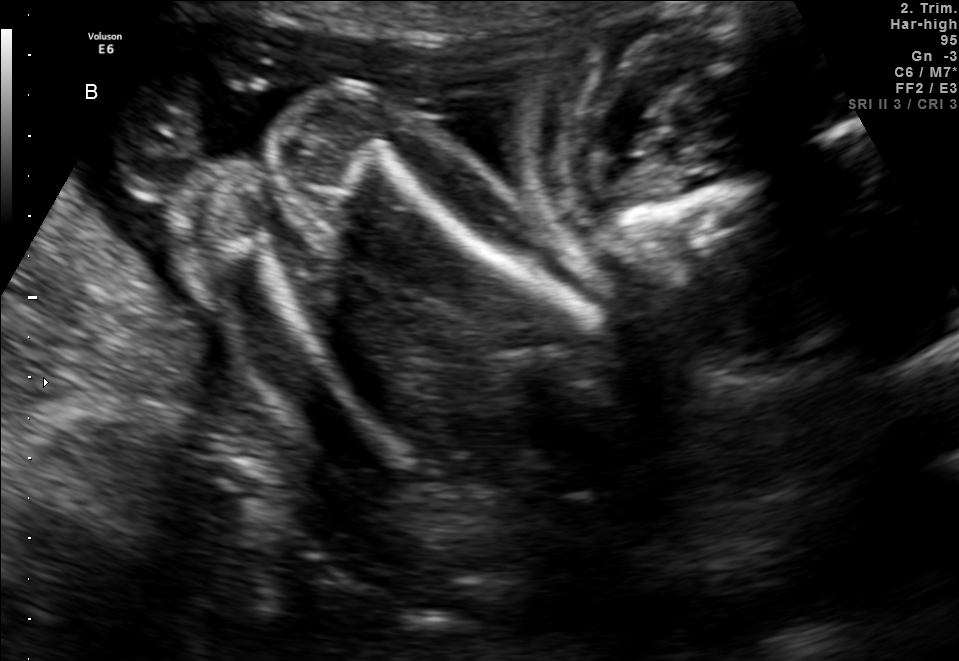
Identify the standard plane in this ultrasound image: fetal abdomen, fetal brain, fetal femur, fetal thorax, maternal cervix, or other. If it's fetal brain and one of the three standard brain planes (trans-thalamic, trans-cerebellum, trans-ventricular), name which.

Fetal femur